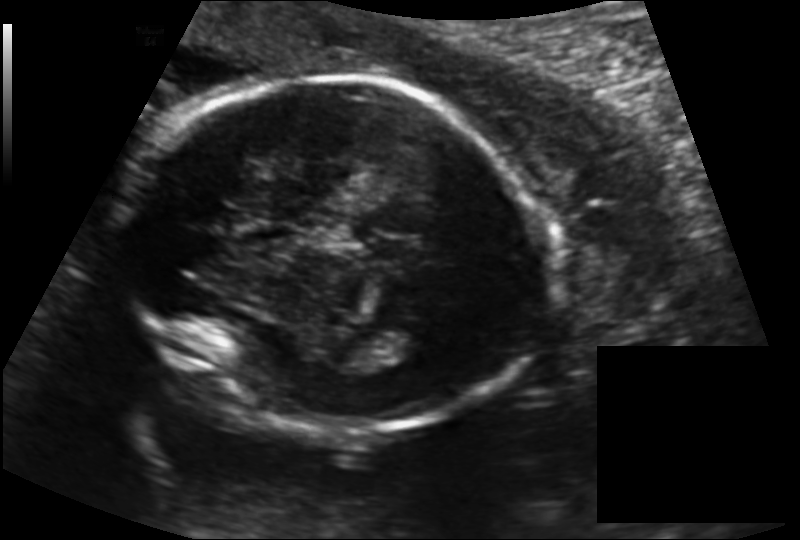
Fetal head ultrasound. Image width: 116.1 mm. Locate the fetal head.

Head: [123,78,550,433]